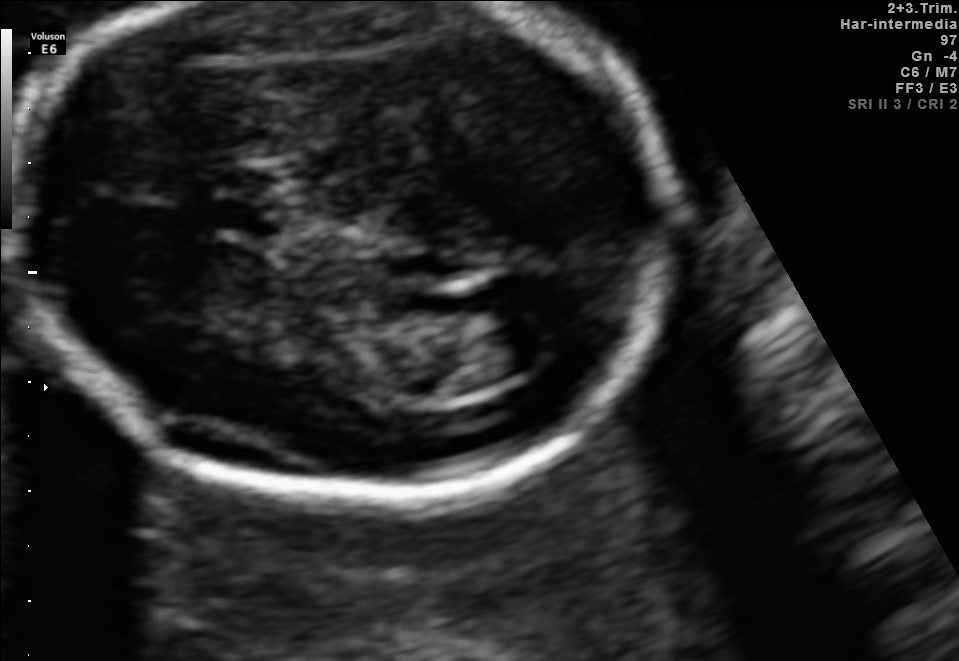
Fetal brain, trans-ventricular plane. Locate the lateral ventricle.

Lateral ventricle: [475,308,567,383]